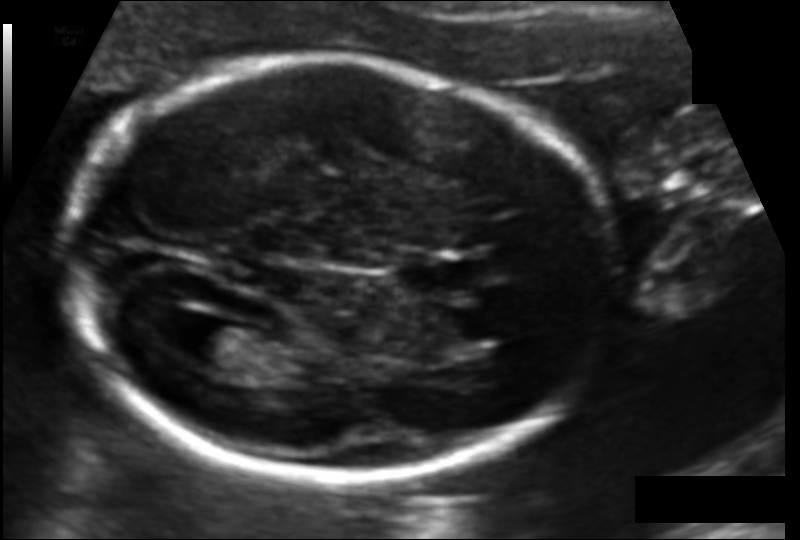
Fetal head ultrasound. Image width: 91.0 mm. Locate the lateral ventricle.

Lateral ventricle: [176,315,253,371]